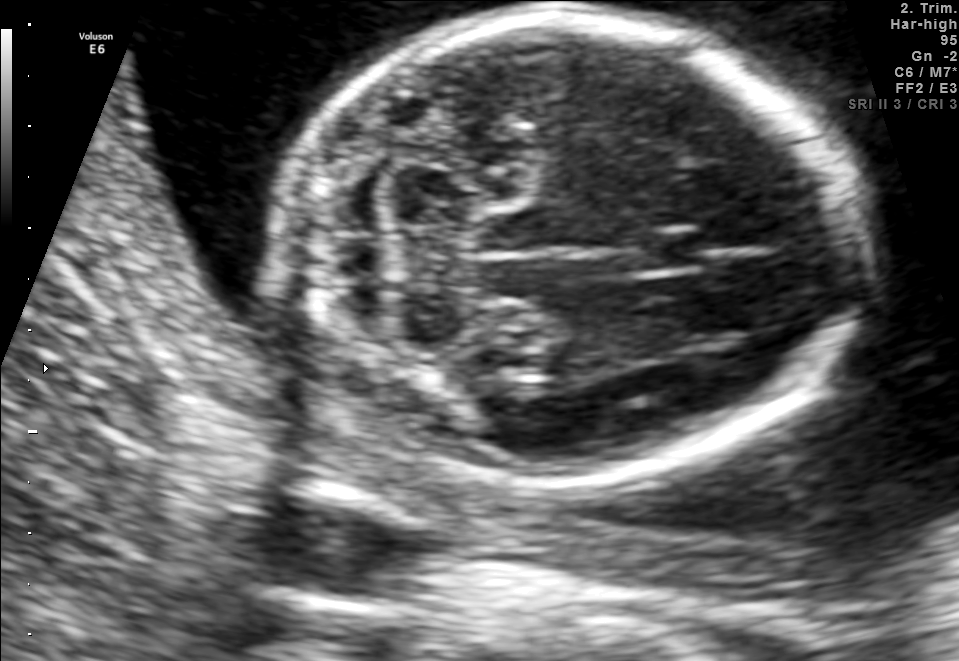
Fetal brain, trans-cerebellum plane. Locate the cavum septum pellucidum.

CSP: [624,225,705,277]